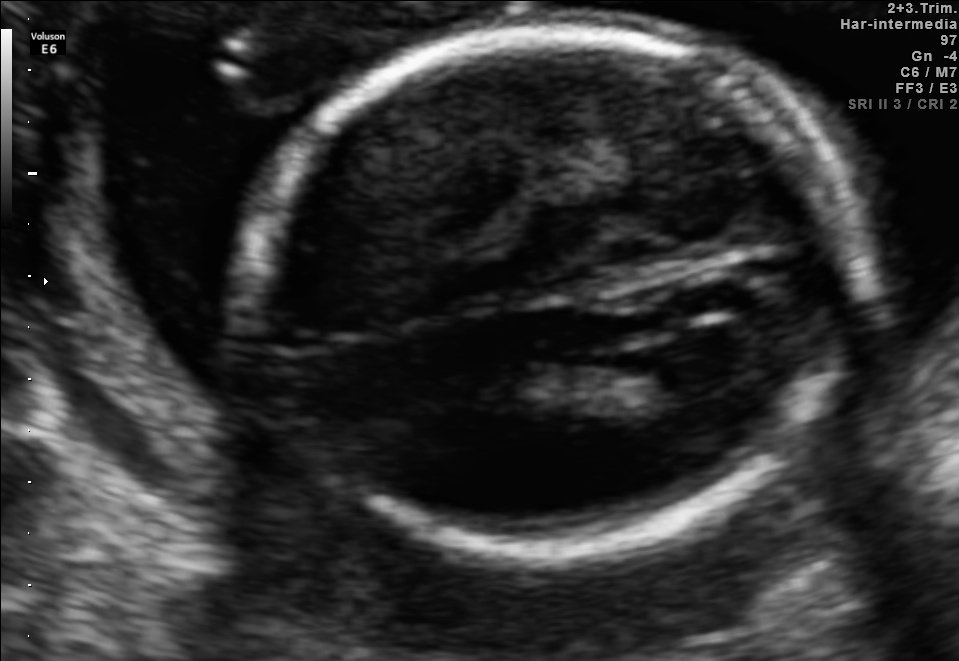
Identify the standard plane in this ultrasound image: fetal abdomen, fetal brain, fetal femur, fetal thorax, maternal cervix, or other. If it's fetal brain and one of the three standard brain planes (trans-thalamic, trans-cerebellum, trans-ventricular), name which.

Fetal brain (trans-ventricular plane)